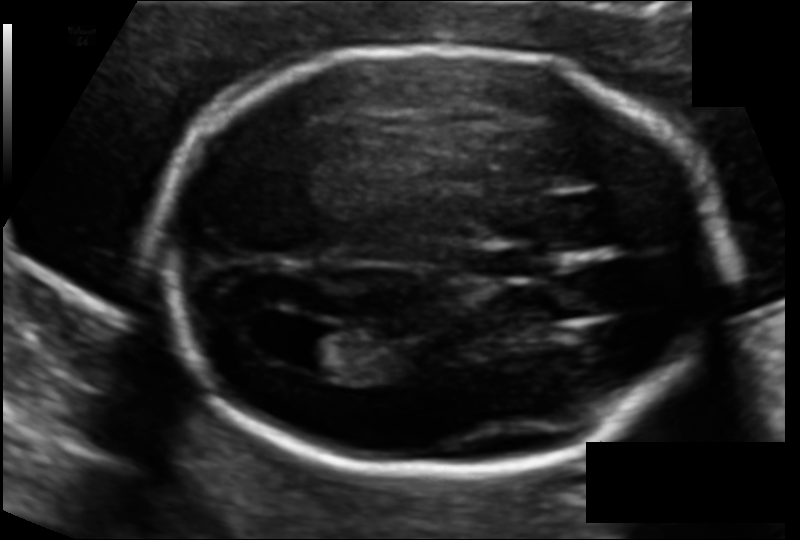
Estimate the fetal head circumference from this 2D ultrasound. Image width: 89.4 mm.

Head circumference: 178.2 mm.